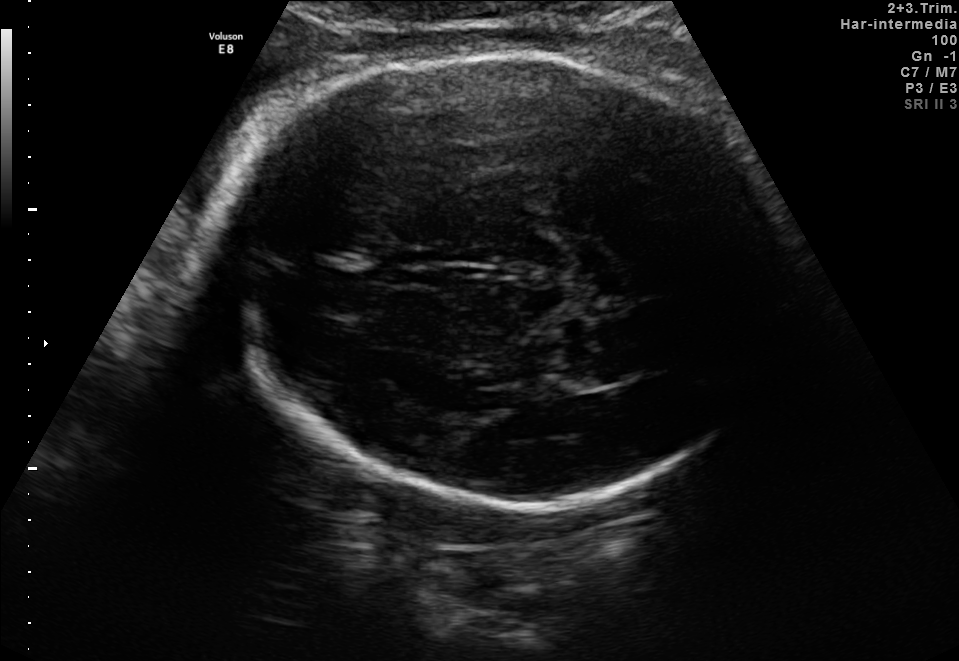
Fetal brain, trans-thalamic plane. Locate the fetal head and, if visible, the cavum septum pellucidum (CSP) and lateral ventricle (LV). Give bounding boxes as [x1,y1,x2,y2].

Head: [219,52,788,513]